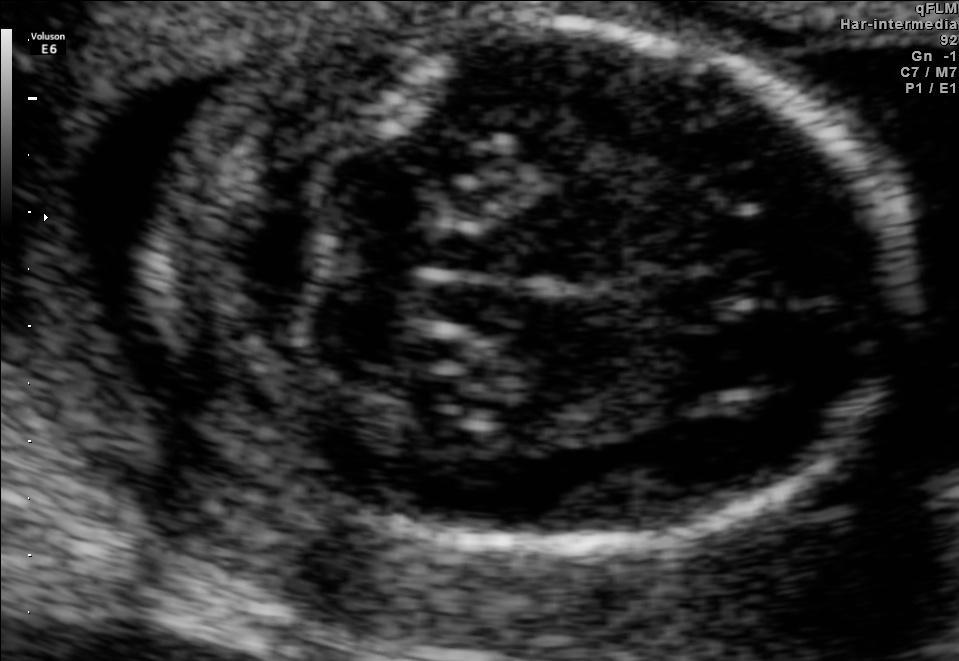
In this fetal brain, trans-cerebellum plane, give bounding boxes for the head outline, cavum septum pellucidum (CSP), and lateral ventricle (LV), where visible.

Head: [154,19,907,540]
CSP: [642,272,732,327]